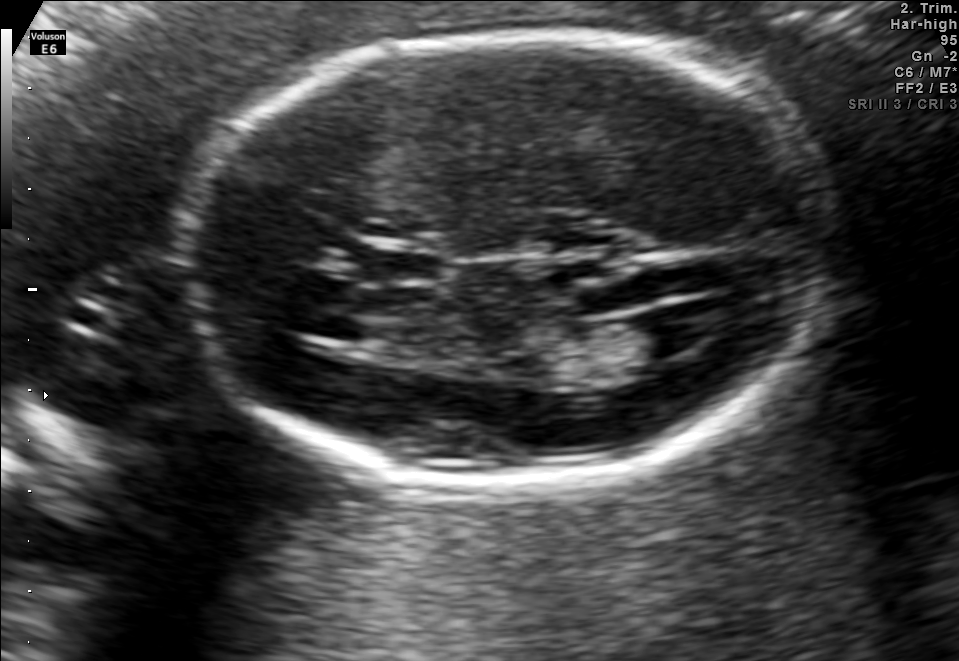
In this fetal brain, trans-ventricular plane, give the bounding box of the cavum septum pellucidum.

[387,251,438,281]